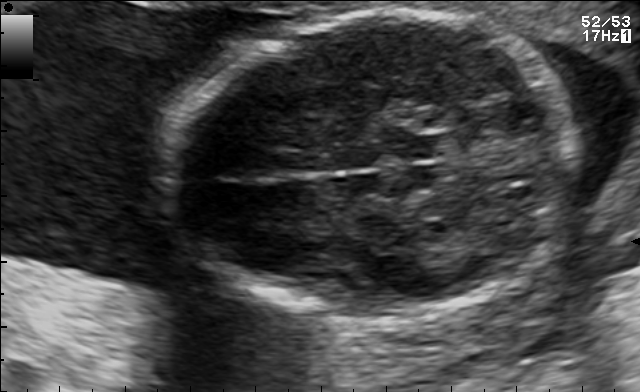
In this fetal brain, trans-thalamic plane, give the bounding box of the fetal head.

[166,11,578,321]